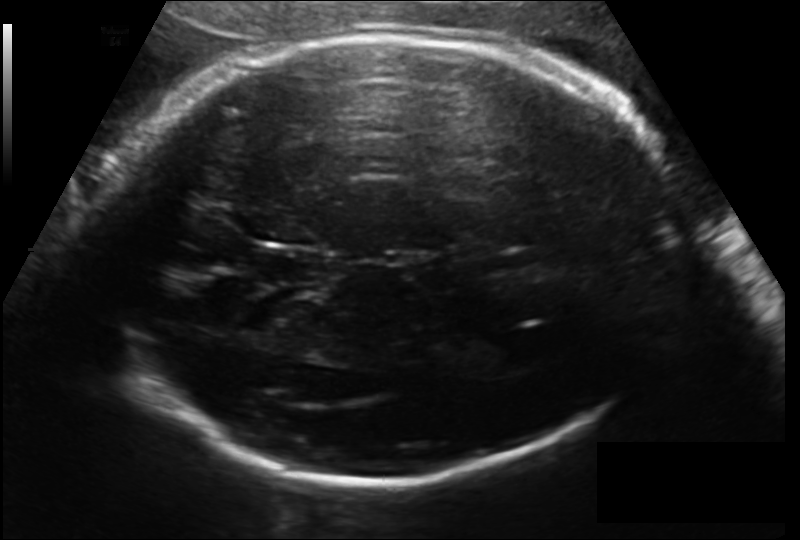
Fetal head ultrasound. Image width: 136.7 mm. Locate the fetal head and, if visible, the cavum septum pellucidum (CSP) and lateral ventricle (LV). Give bounding boxes as [x1,y1,x2,y2].

Head: [102,33,672,487]
CSP: [250,247,325,288]
Lateral ventricle: [469,328,543,376]